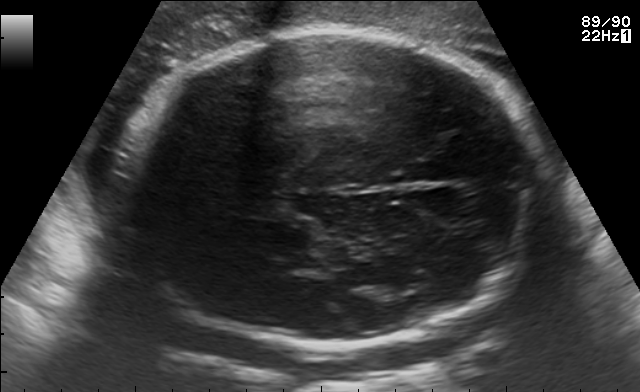
In this fetal brain, trans-thalamic plane, give the bounding box of the fetal head.

[113,32,533,343]